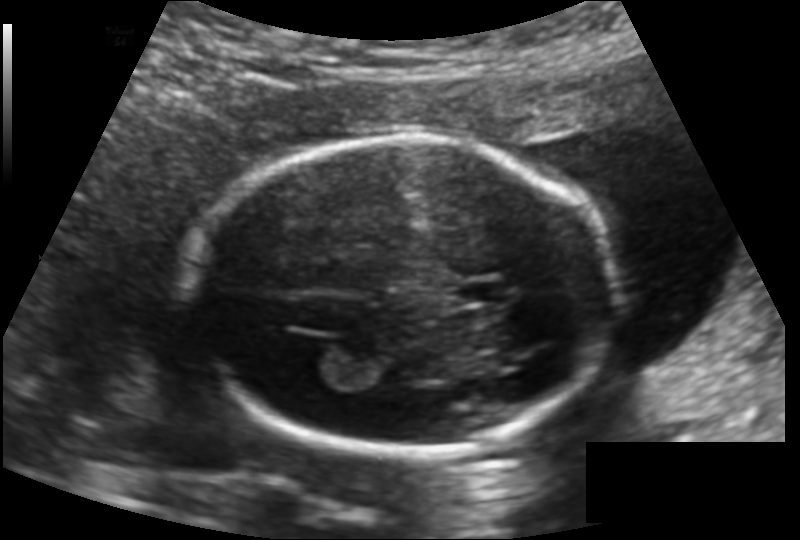
Fetal head ultrasound. Image width: 109.1 mm. Where is the fetal head?

Head bounding box: [192,135,615,454]